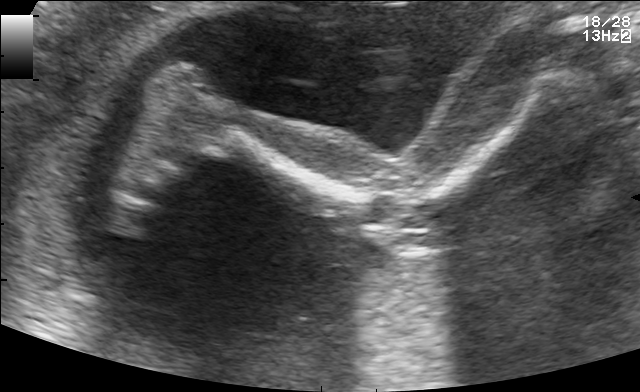
This is a 2D ultrasound frame. Does it show fetal abdomen, fetal brain, fetal femur, fetal thorax, maternal cervix, or other? If it's fetal brain and one of the three standard brain planes (trans-thalamic, trans-cerebellum, trans-ventricular), name which.

Other